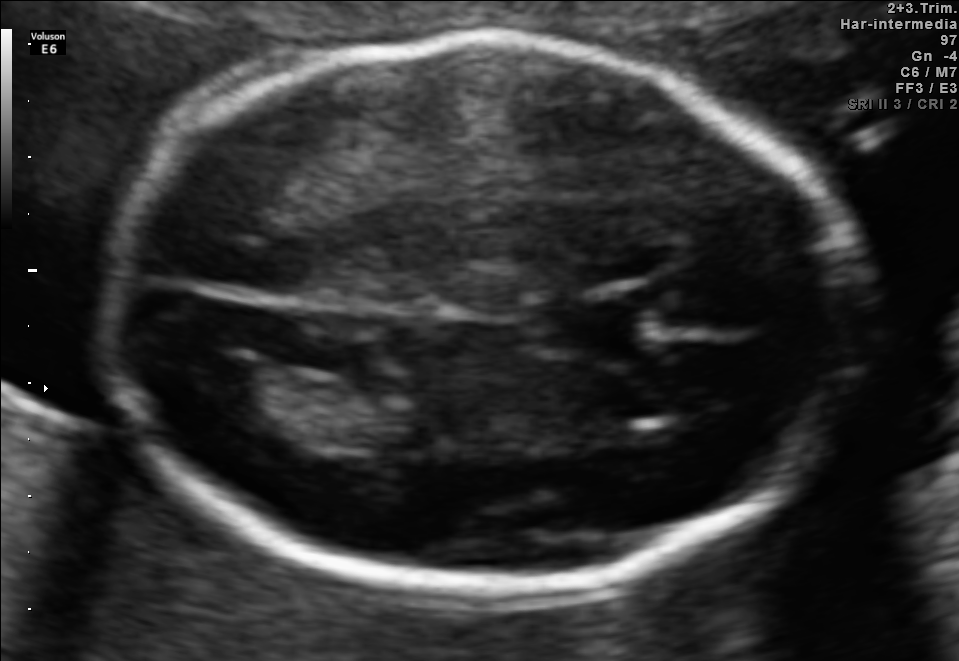
Fetal brain, trans-ventricular plane. Give [x1,y1,x2,y2] bounding boxes for each visible structure among: fetal head, CSP, LV.

Head: [96,30,869,593]
CSP: [523,298,649,351]